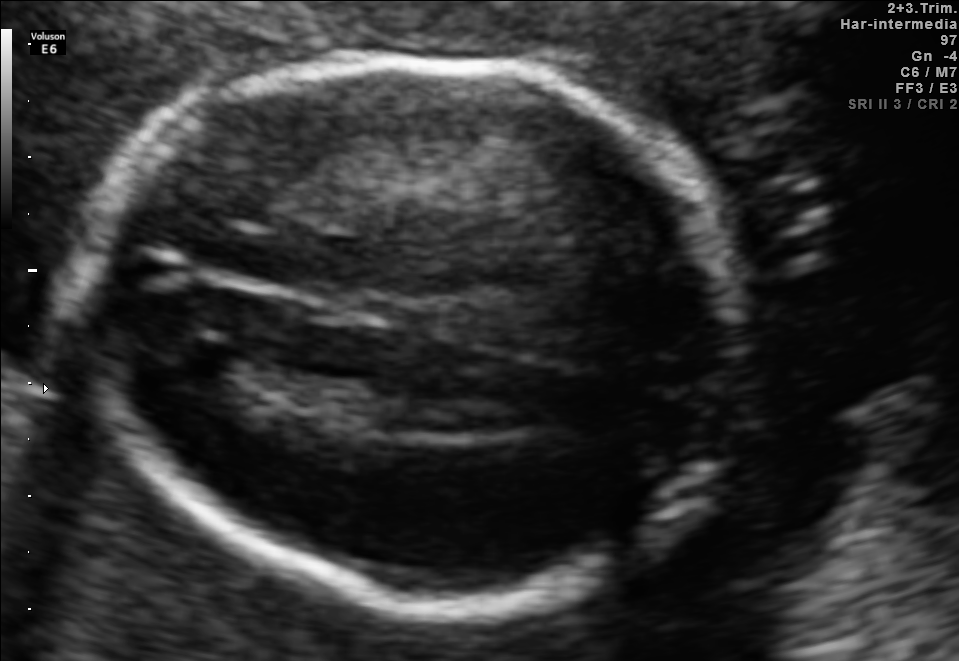
In this fetal brain, trans-thalamic plane, give bounding boxes for the head outline, cavum septum pellucidum (CSP), and lateral ventricle (LV), where visible.

Head: [82,58,745,605]